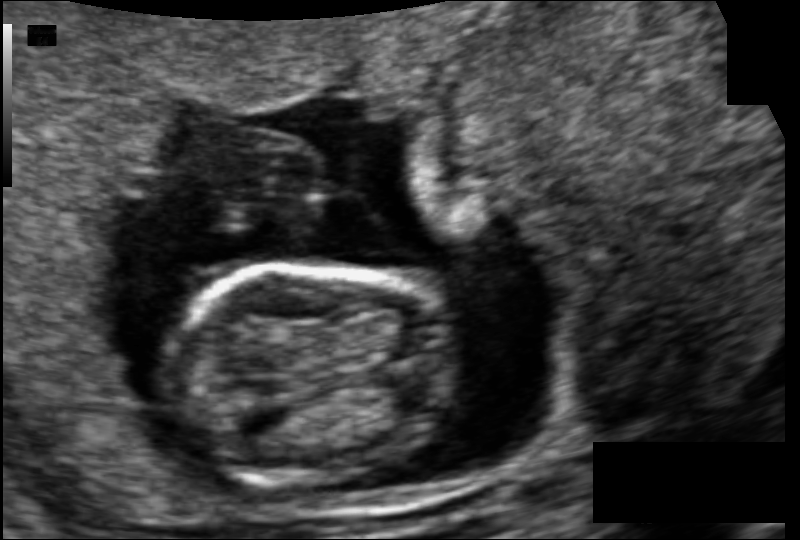
What is the fetal head circumference? Image width is 70.0 mm.

71.9 mm